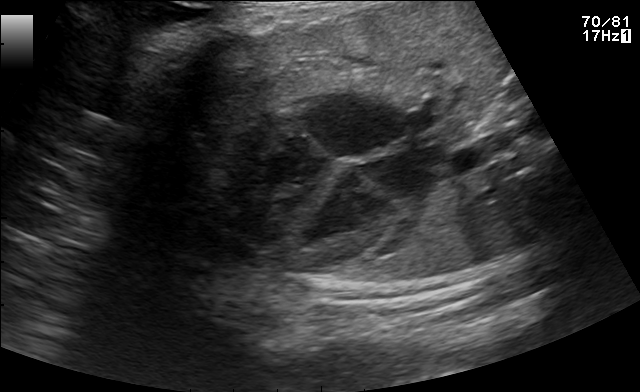
Classify this ultrasound image as one of these — fetal abdomen, fetal brain, fetal femur, fetal thorax, maternal cervix, or other. If it's fetal brain and one of the three standard brain planes (trans-thalamic, trans-cerebellum, trans-ventricular), name which.

Fetal thorax